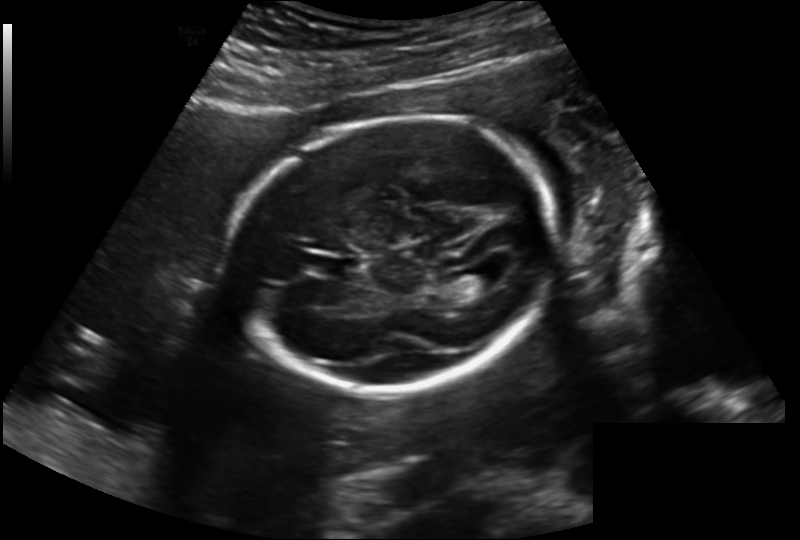
Fetal head ultrasound. Image width: 161.6 mm. Locate the cavum septum pellucidum.

CSP: [315,255,360,279]